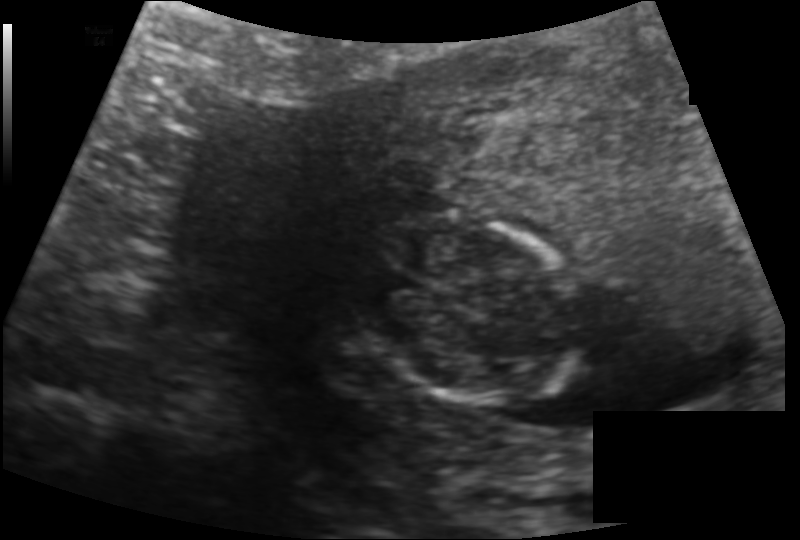
Fetal head ultrasound. Image width: 102.6 mm. Where is the fetal head?

Head bounding box: [360,215,581,404]